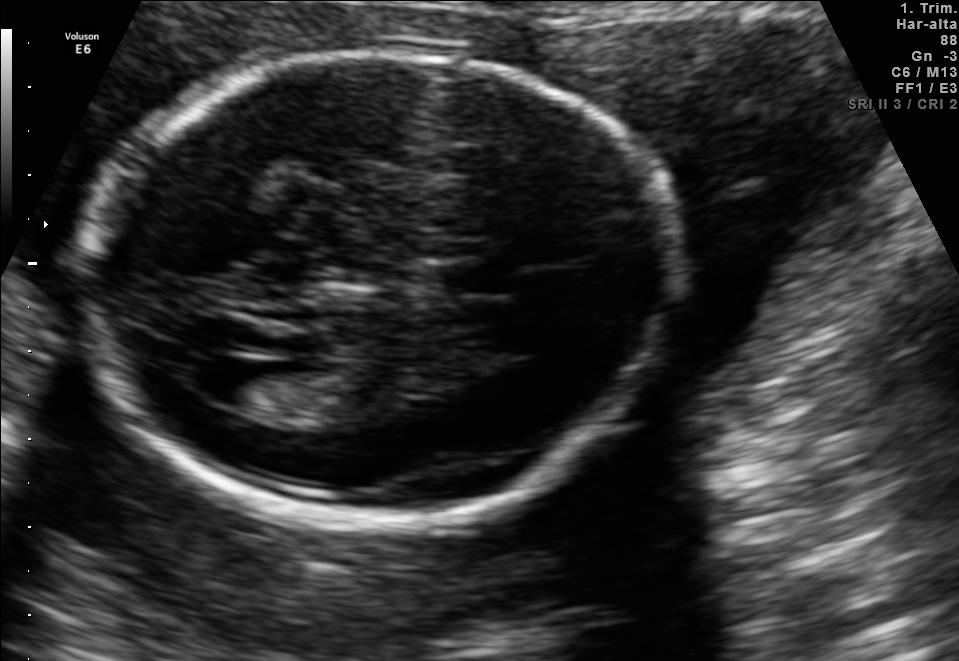
Fetal brain, trans-ventricular plane. Where is the lateral ventricle?

Lateral ventricle bounding box: [178,344,265,412]